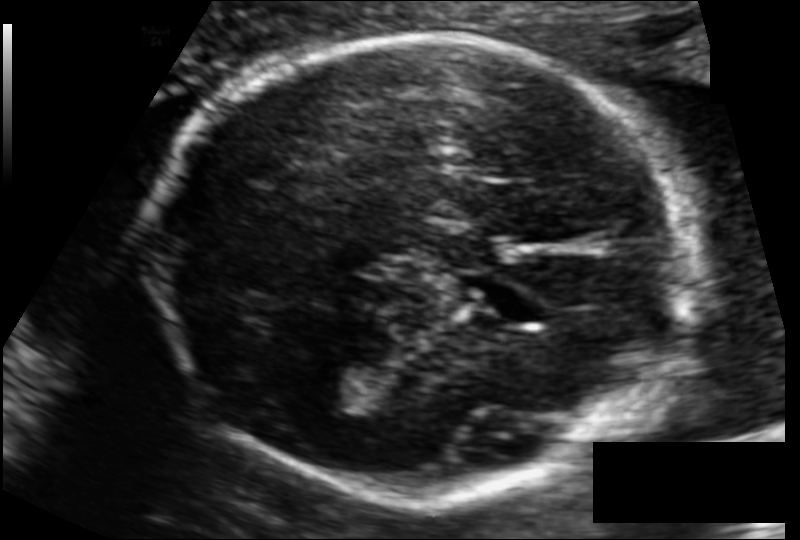
From this fetal ultrasound, estimate the head circumference (image width 89.9 mm).

Head circumference: 184.4 mm.